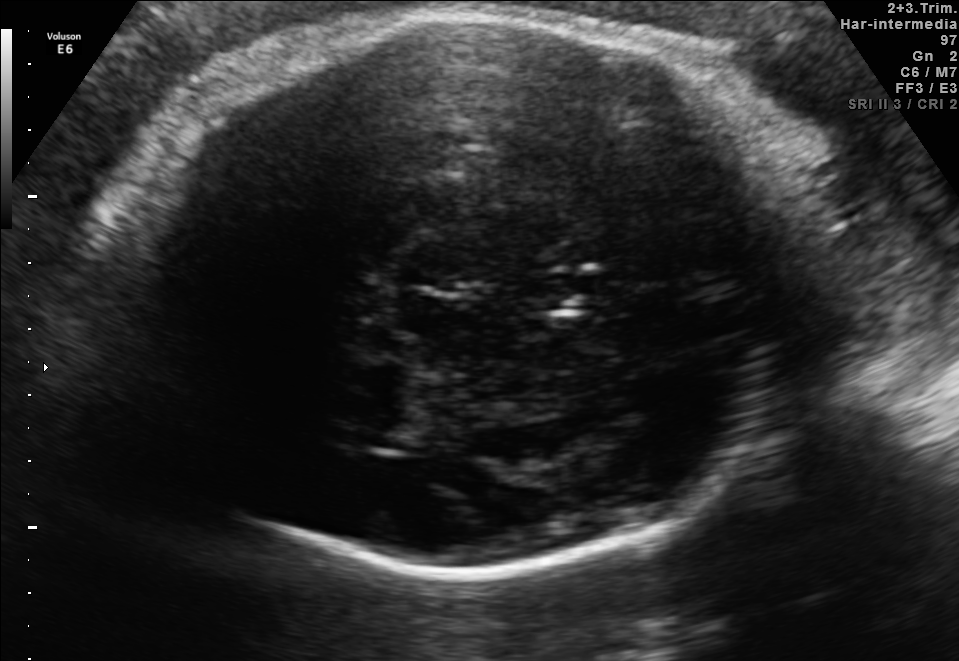
Fetal brain, trans-thalamic plane. Locate the fetal head.

Head: [89,14,818,567]